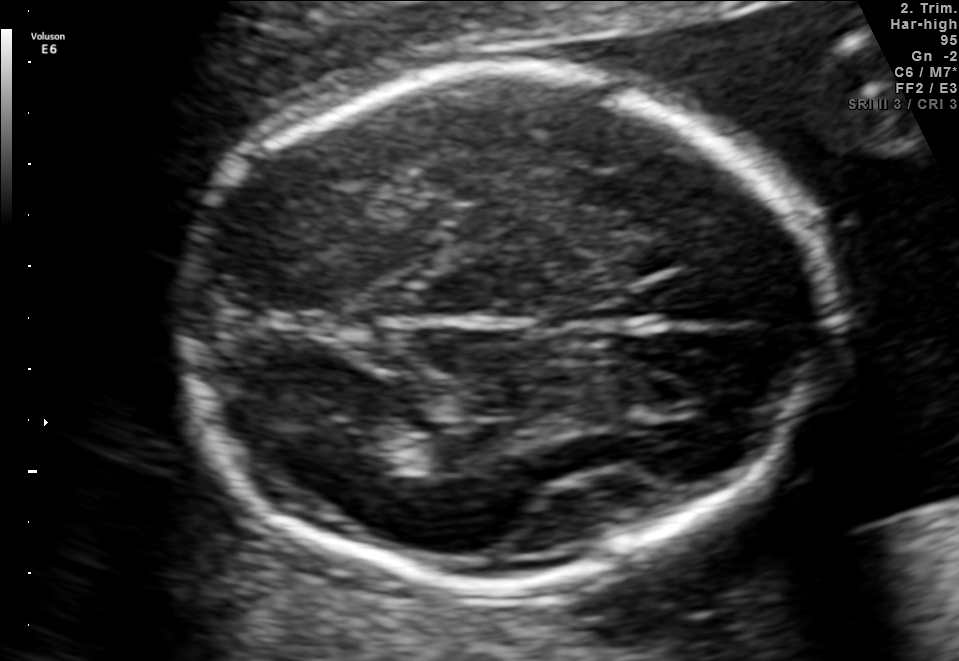
Fetal brain, trans-thalamic plane. Locate the lateral ventricle.

Lateral ventricle: [328,423,441,473]